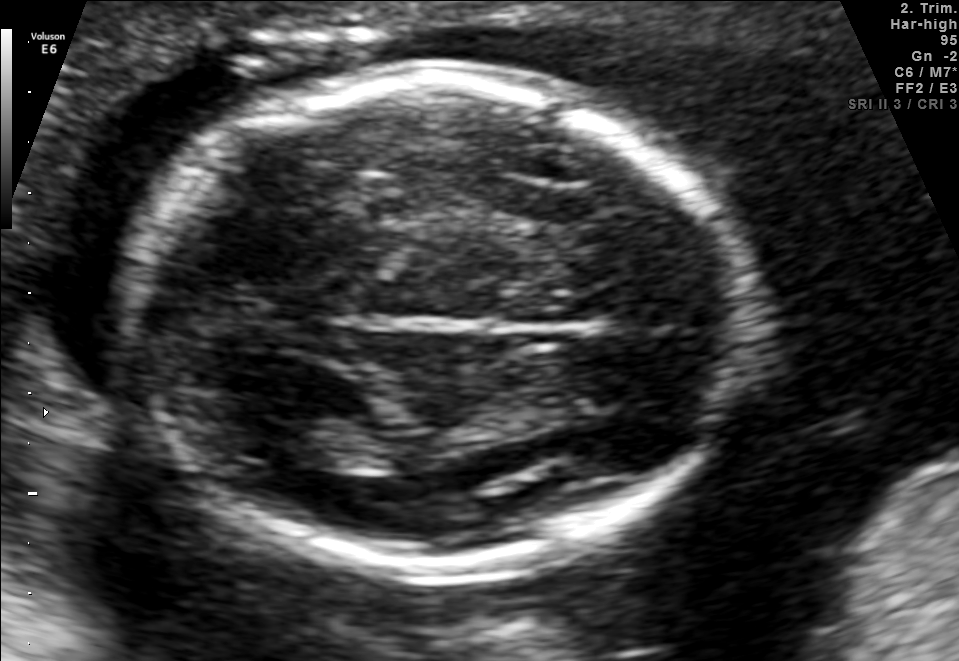
In this fetal brain, trans-thalamic plane, give the bounding box of the fetal head.

[119,76,750,569]